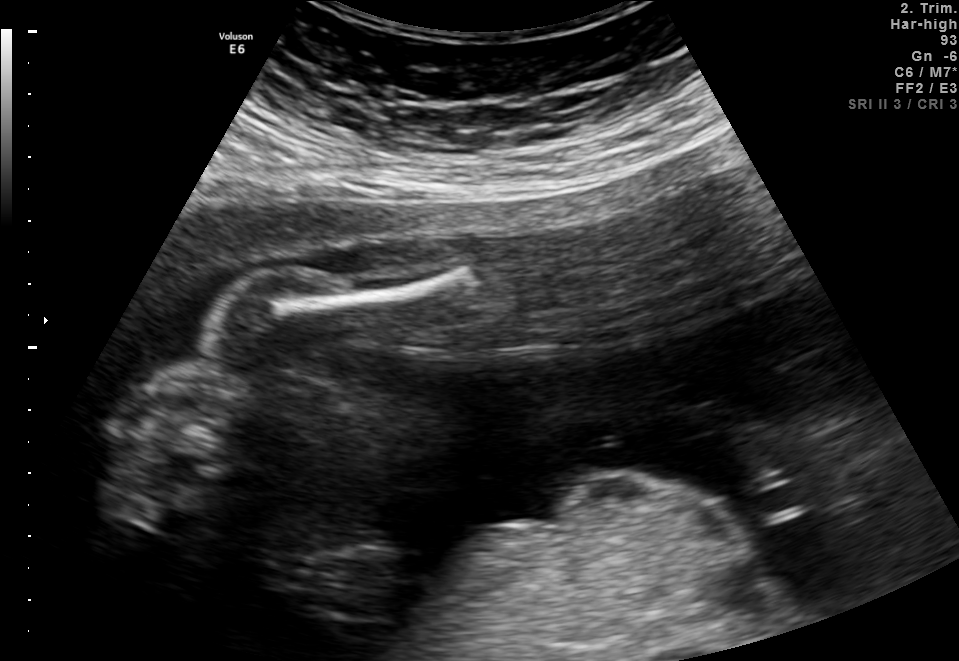
This is a 2D ultrasound frame. Does it show fetal abdomen, fetal brain, fetal femur, fetal thorax, maternal cervix, or other? If it's fetal brain and one of the three standard brain planes (trans-thalamic, trans-cerebellum, trans-ventricular), name which.

Fetal femur